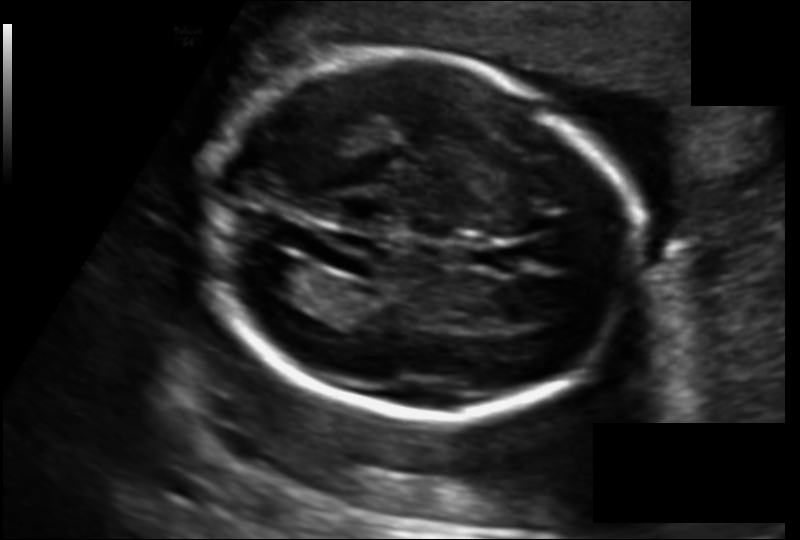
In this fetal head ultrasound, give the bounding box of the lateral ventricle. Image width: 107.9 mm.

[247,244,319,305]